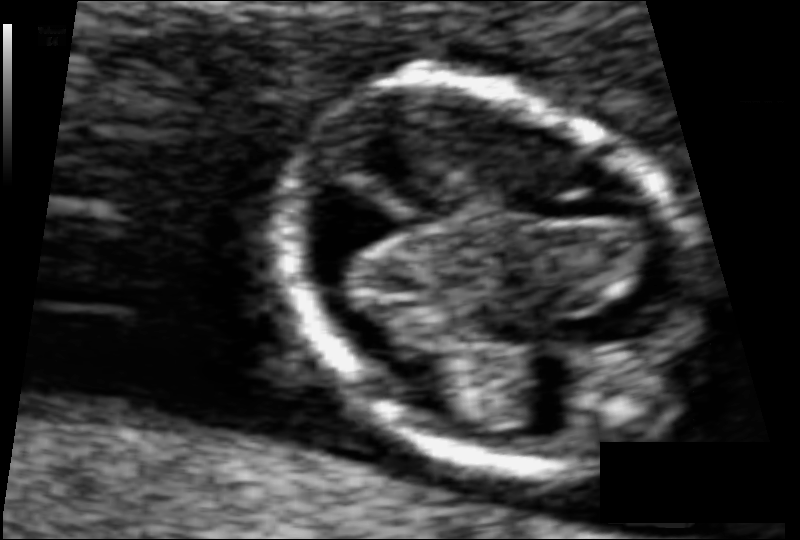
Estimate the fetal head circumference from this 2D ultrasound. Image width: 46.0 mm.

Head circumference: 76.1 mm.